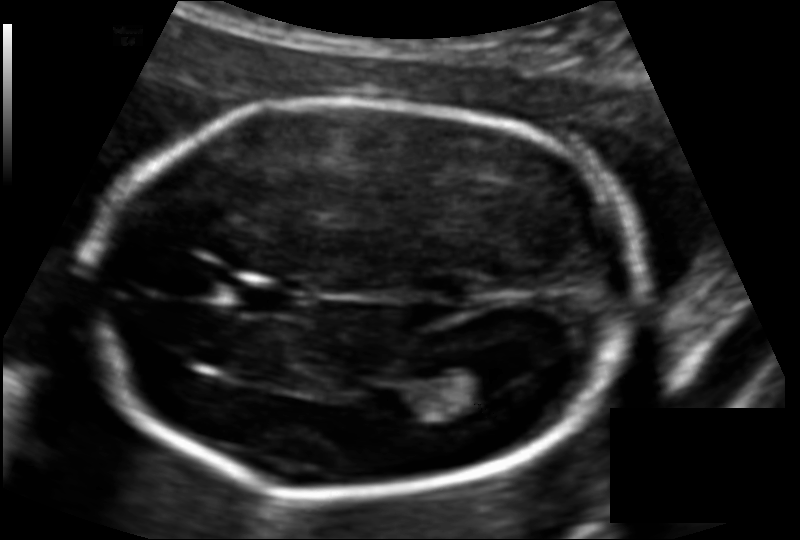
Estimate the fetal head circumference from this 2D ultrasound.

Head circumference: 179.9 mm (image width 93.9 mm).